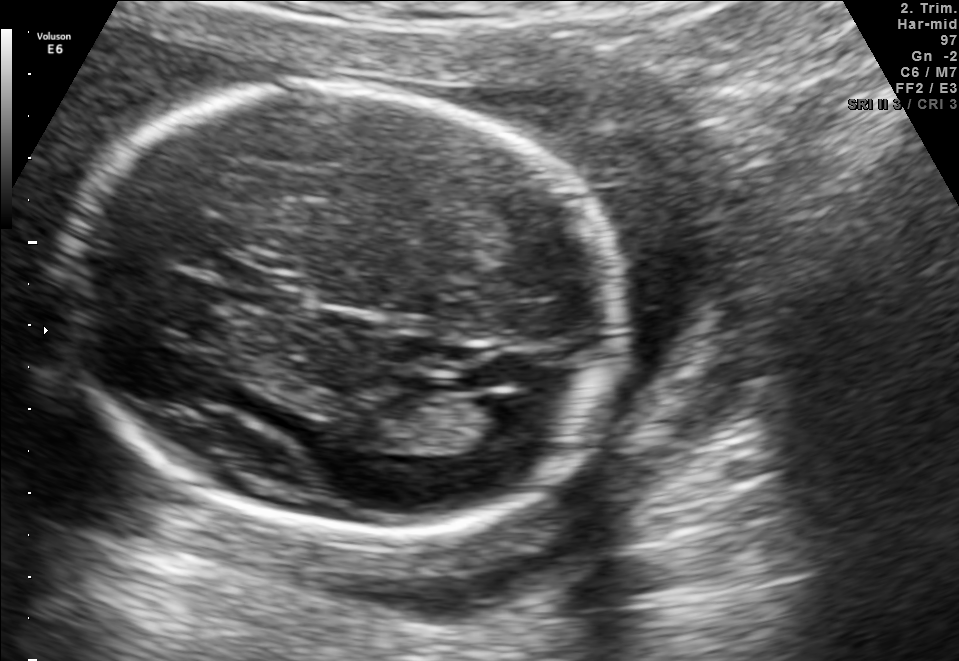
Fetal brain, trans-ventricular plane. Where is the cavum septum pellucidum?

CSP bounding box: [229,265,305,315]